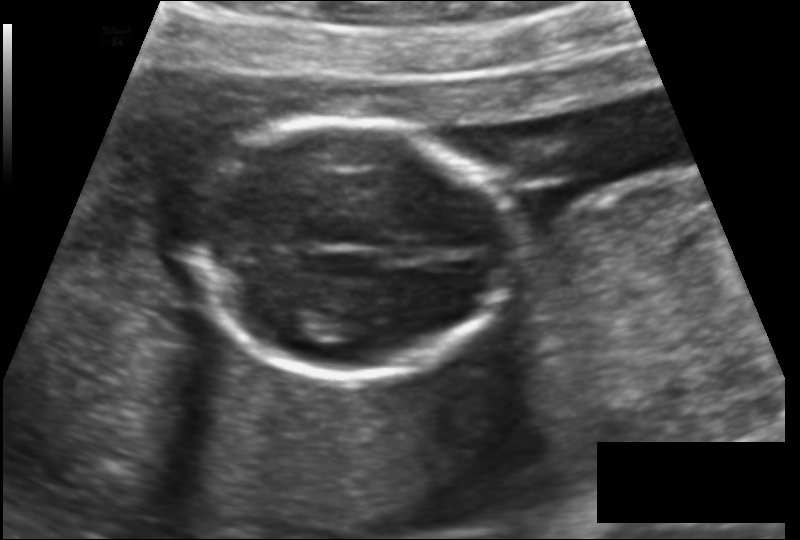
Fetal head ultrasound. Image width: 109.0 mm. Locate the fetal head and, if visible, the cavum septum pellucidum (CSP) and lateral ventricle (LV). Give bounding boxes as [x1,y1,x2,y2].

Head: [189,122,515,377]